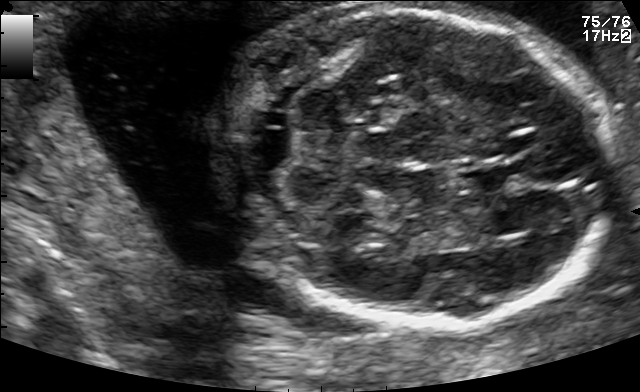
In this fetal brain, trans-cerebellum plane, give the bounding box of the fetal head.

[219,5,617,328]